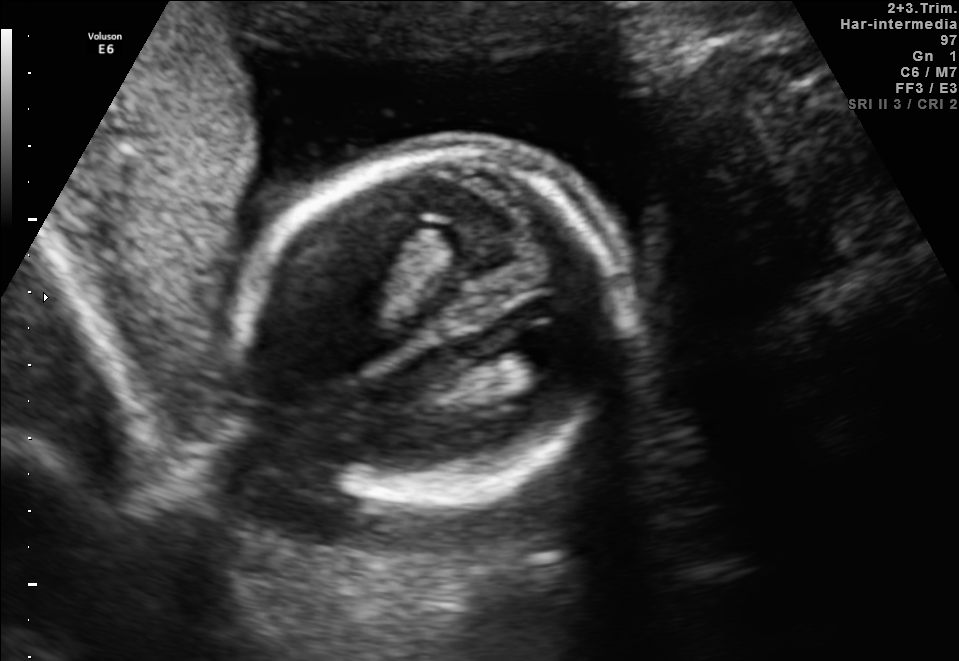
Fetal brain, trans-ventricular plane. Where is the lateral ventricle?

Lateral ventricle bounding box: [494,317,576,389]